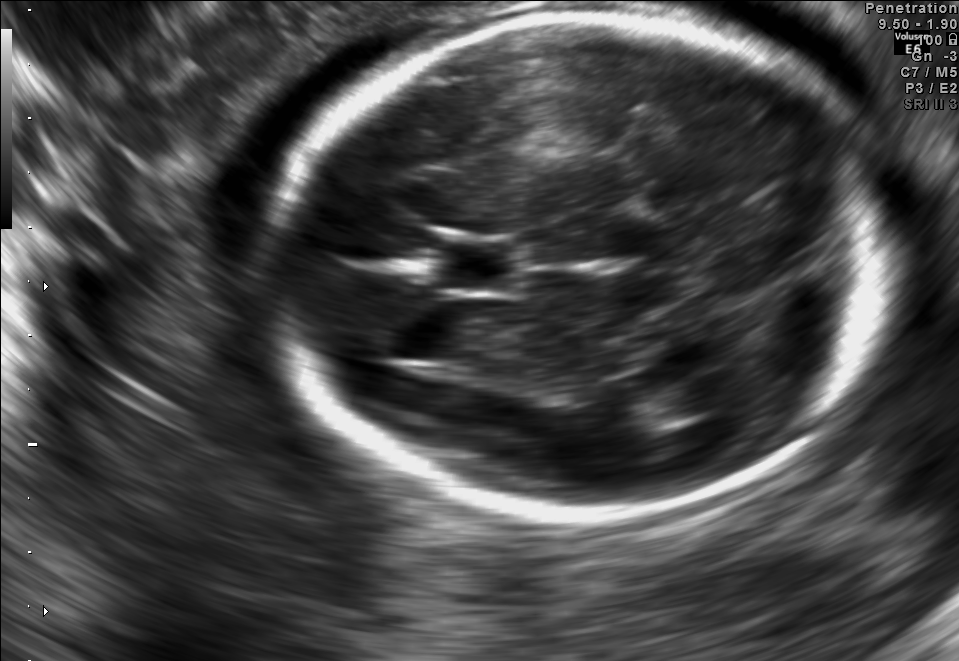
Fetal brain, trans-thalamic plane. Where is the fetal head?

Head bounding box: [272,12,899,521]